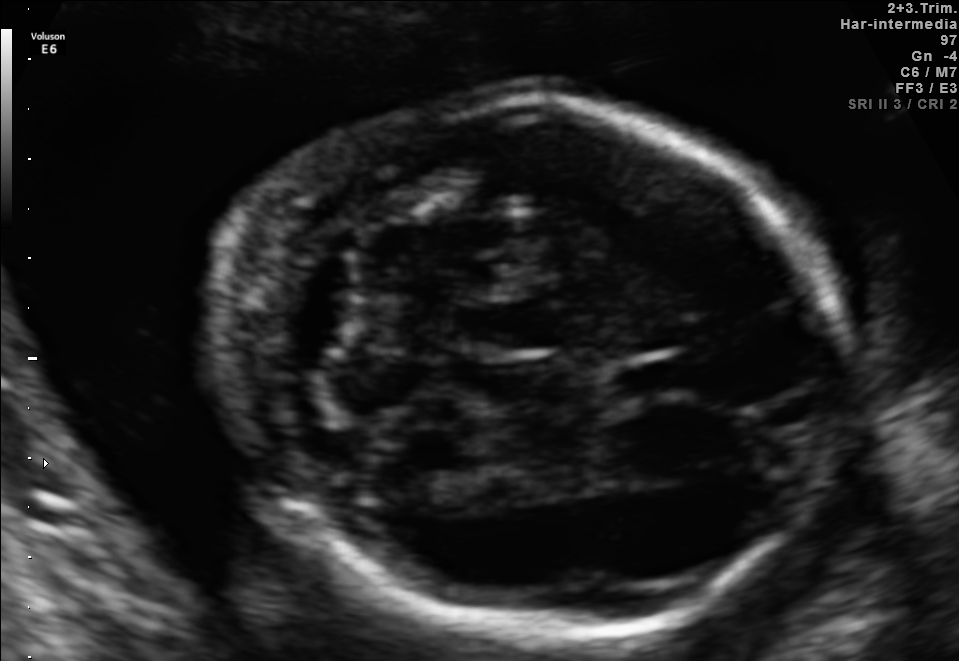
Fetal brain, trans-cerebellum plane. Locate the fetal head.

Head: [216,94,833,645]